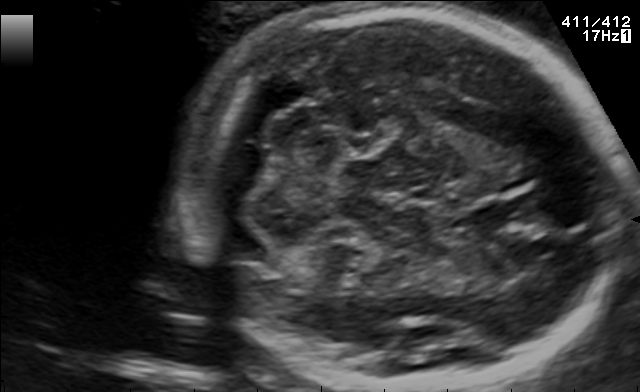
Fetal brain, trans-cerebellum plane. Locate the cavum septum pellucidum.

CSP: [454,195,522,244]